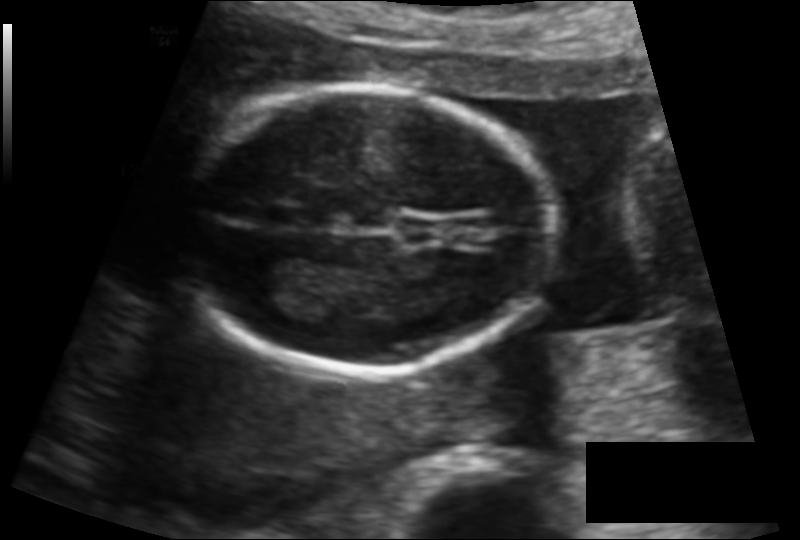
What is the fetal head circumference? Image width is 93.2 mm.

125.2 mm